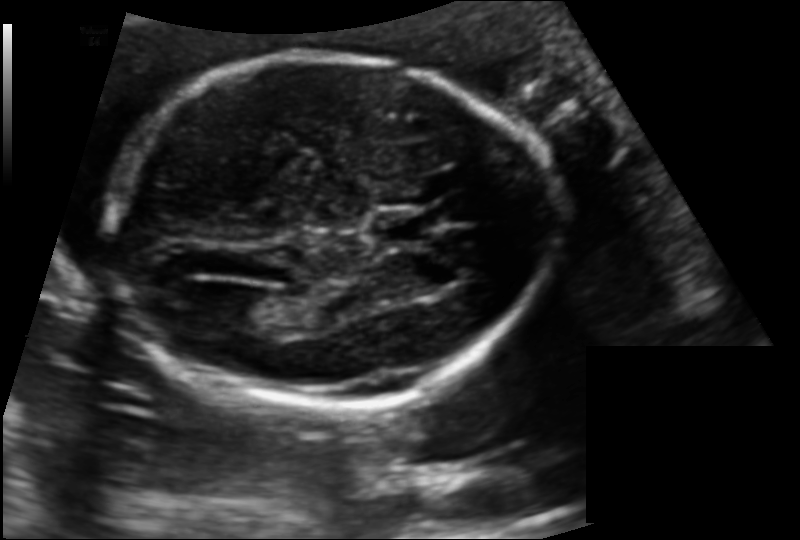
Fetal head ultrasound. Image width: 105.8 mm. Where is the lateral ventricle?

Lateral ventricle bounding box: [226,292,283,331]